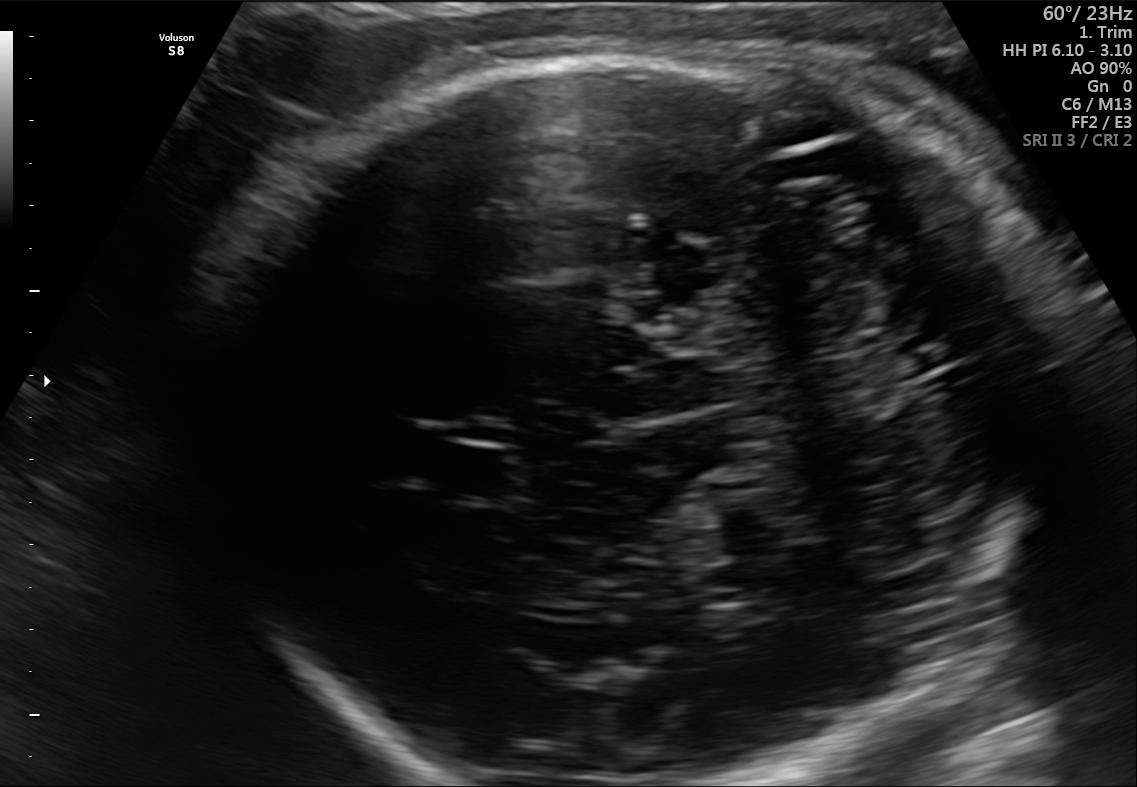
This is a 2D ultrasound frame. Does it show fetal abdomen, fetal brain, fetal femur, fetal thorax, maternal cervix, or other? If it's fetal brain and one of the three standard brain planes (trans-thalamic, trans-cerebellum, trans-ventricular), name which.

Fetal brain (trans-cerebellum plane)